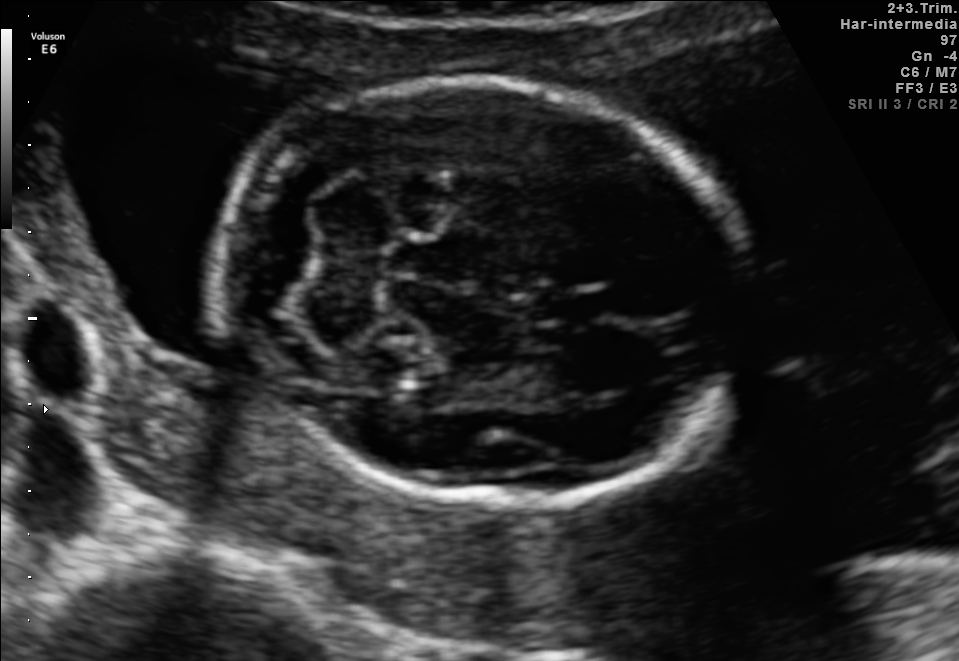
Fetal brain, trans-cerebellum plane. Where is the cavum septum pellucidum?

CSP bounding box: [536,287,603,328]